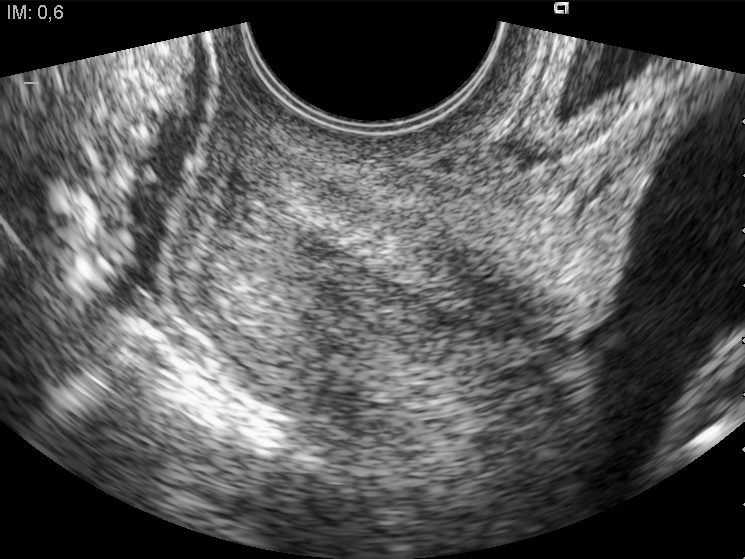
This is a 2D ultrasound frame. Does it show fetal abdomen, fetal brain, fetal femur, fetal thorax, maternal cervix, or other? If it's fetal brain and one of the three standard brain planes (trans-thalamic, trans-cerebellum, trans-ventricular), name which.

Maternal cervix